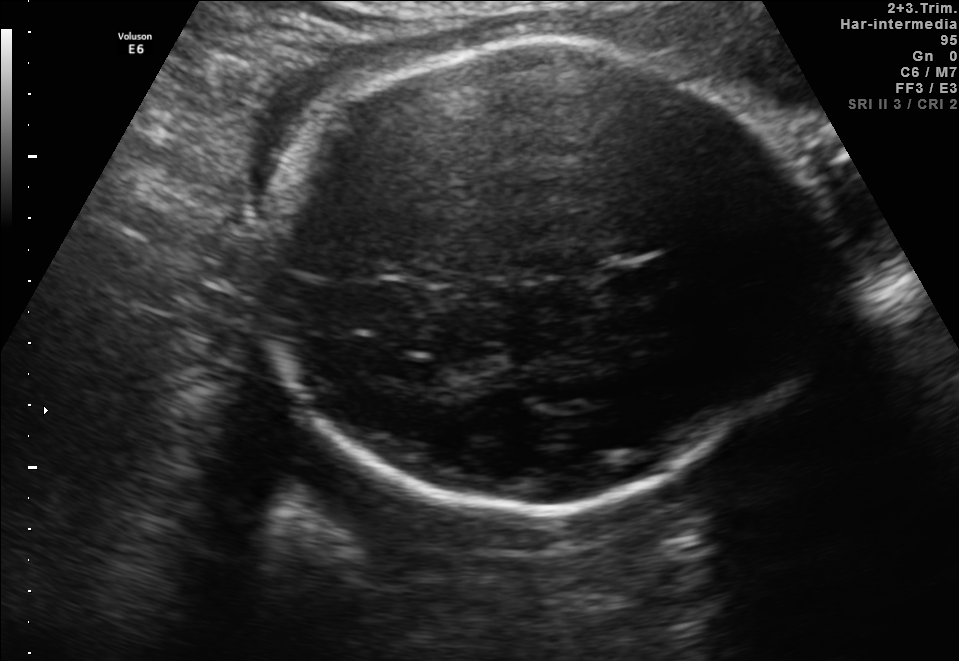
Fetal brain, trans-thalamic plane. Locate the fetal head.

Head: [247,39,820,514]